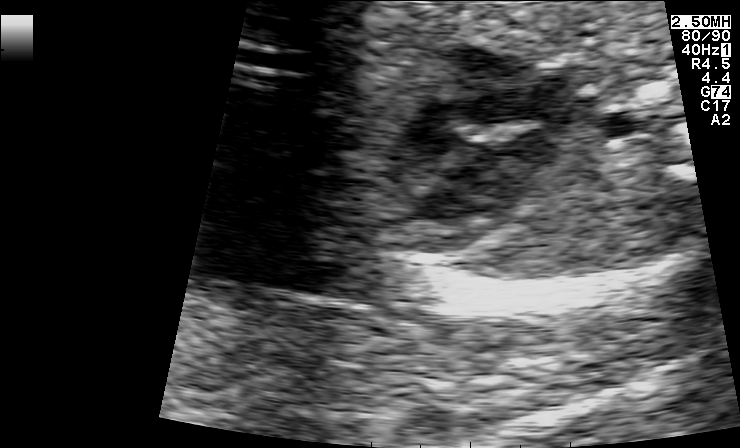
This is a 2D ultrasound frame. Does it show fetal abdomen, fetal brain, fetal femur, fetal thorax, maternal cervix, or other? If it's fetal brain and one of the three standard brain planes (trans-thalamic, trans-cerebellum, trans-ventricular), name which.

Fetal thorax